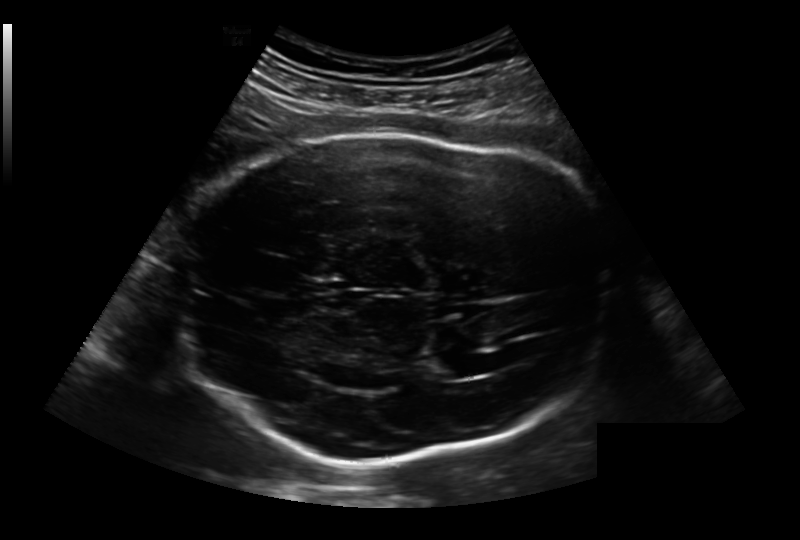
Measure the fetal head circumference shown in this ultrasound image. Image width: 188.6 mm.

Head circumference: 291.9 mm.